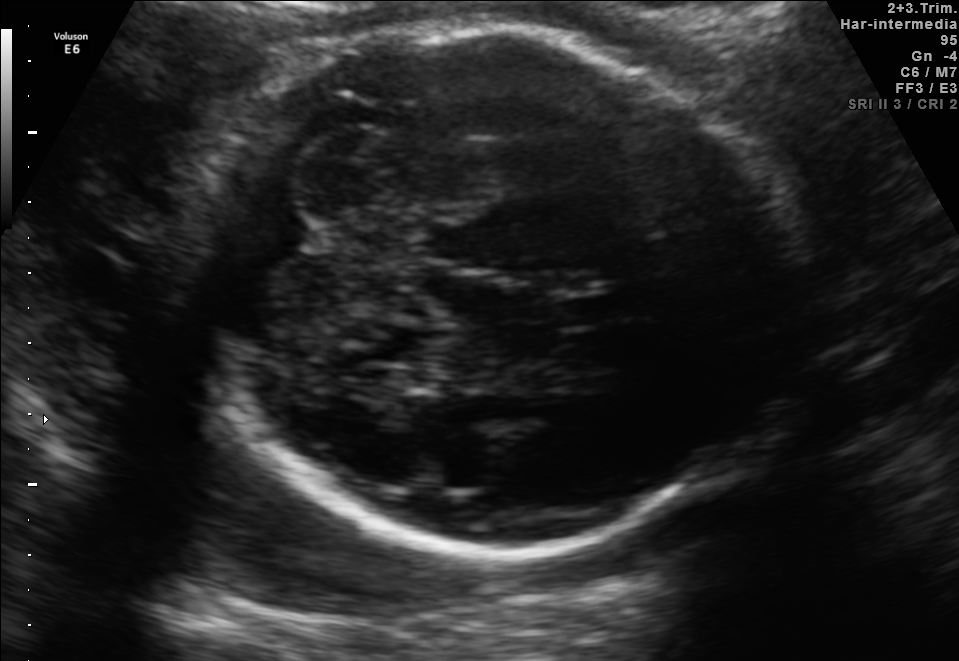
In this fetal brain, trans-cerebellum plane, give bounding boxes for the head outline, cavum septum pellucidum (CSP), and lateral ventricle (LV), where visible.

Head: [182,24,789,547]